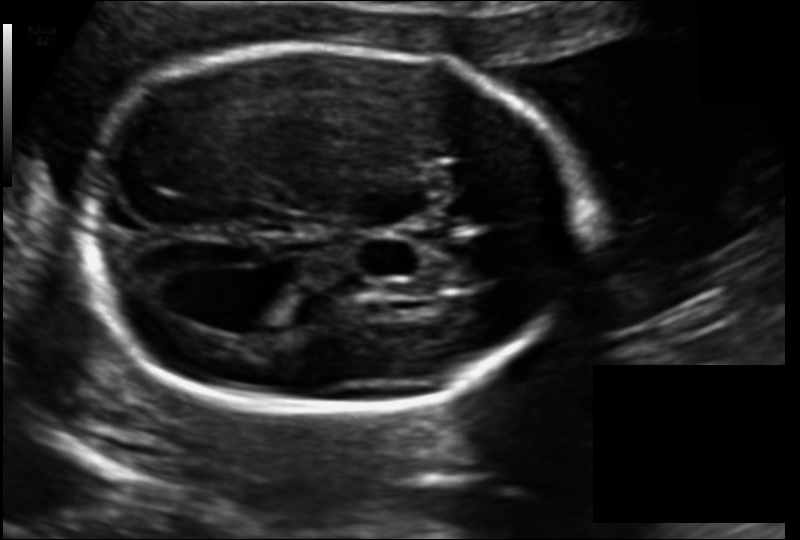
Fetal head ultrasound. Image width: 102.4 mm. Where is the fetal head?

Head bounding box: [78,47,580,409]